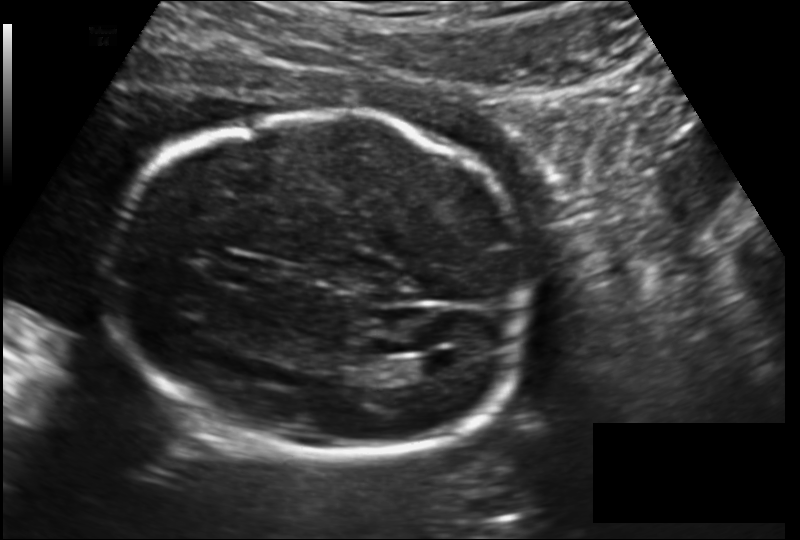
From this fetal ultrasound, estimate the head circumference (image width 125.8 mm).

Head circumference: 192.6 mm.